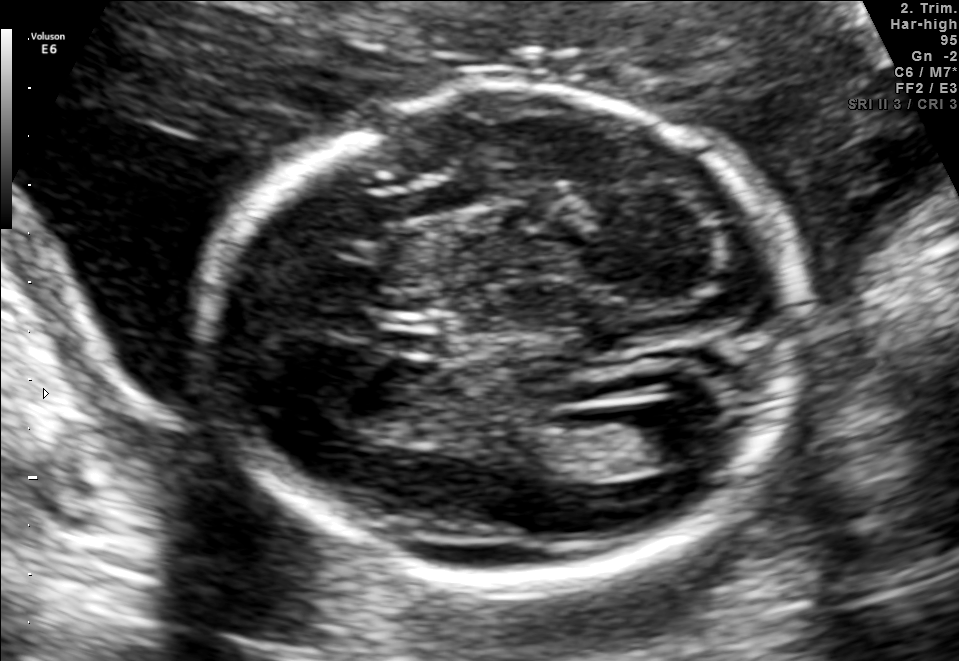
Fetal brain, trans-ventricular plane. Locate the cavum septum pellucidum.

CSP: [362,303,459,359]